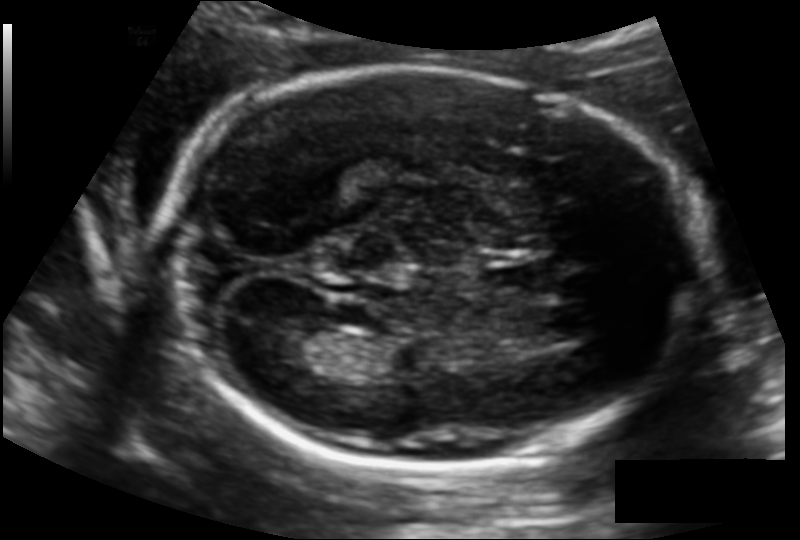
From this fetal ultrasound, estimate the head circumference (image width 103.6 mm).

Head circumference: 197.9 mm.